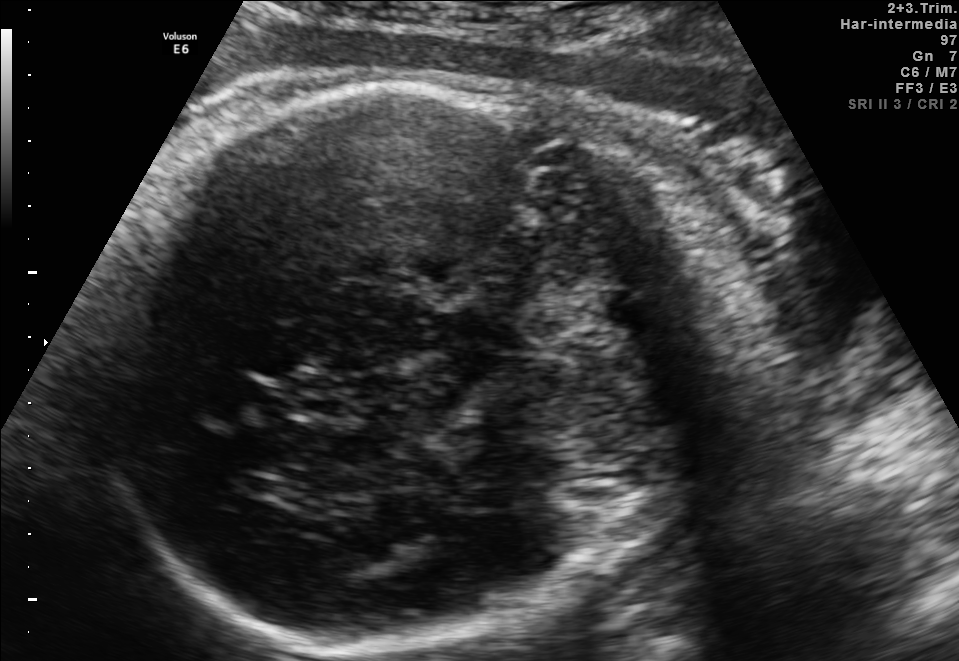
Identify the standard plane in this ultrasound image: fetal abdomen, fetal brain, fetal femur, fetal thorax, maternal cervix, or other. If it's fetal brain and one of the three standard brain planes (trans-thalamic, trans-cerebellum, trans-ventricular), name which.

Fetal brain (trans-thalamic plane)